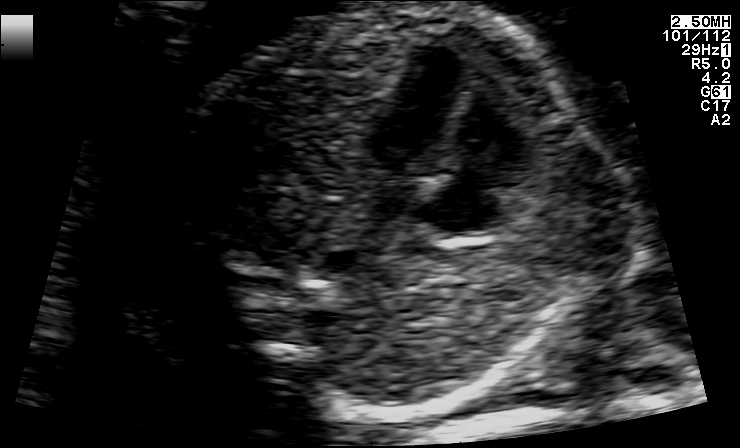
This is a 2D ultrasound frame. Does it show fetal abdomen, fetal brain, fetal femur, fetal thorax, maternal cervix, or other? If it's fetal brain and one of the three standard brain planes (trans-thalamic, trans-cerebellum, trans-ventricular), name which.

Fetal thorax